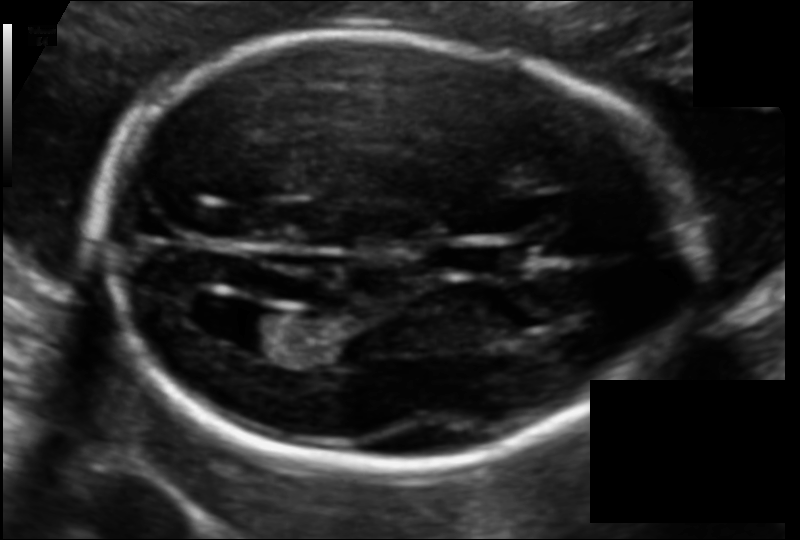
What is the fetal head circumference? Image width is 86.6 mm.

179.1 mm